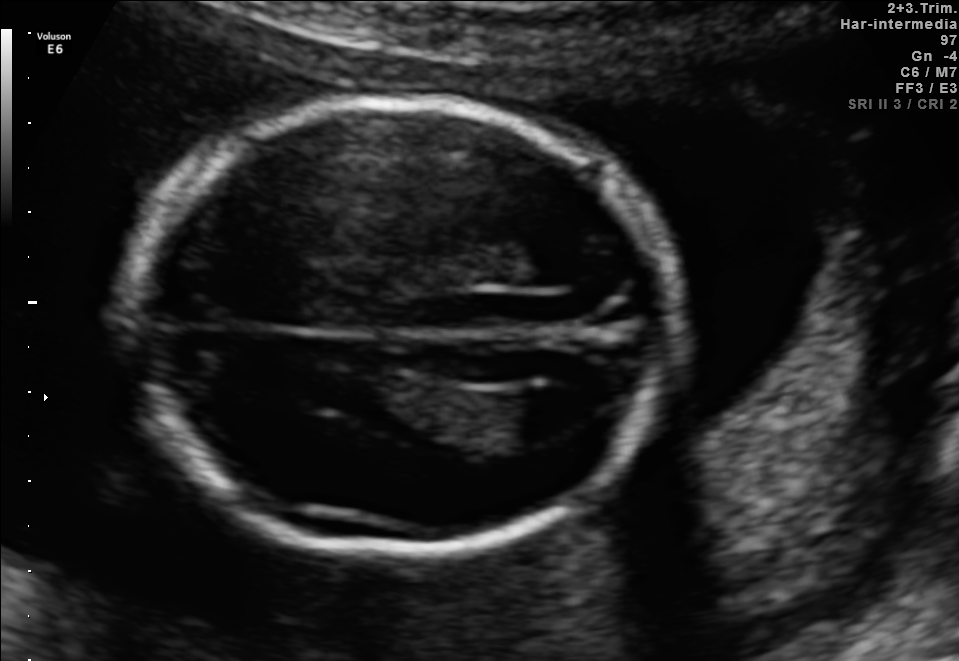
Fetal brain, trans-ventricular plane. Locate the fetal head.

Head: [106,90,699,567]